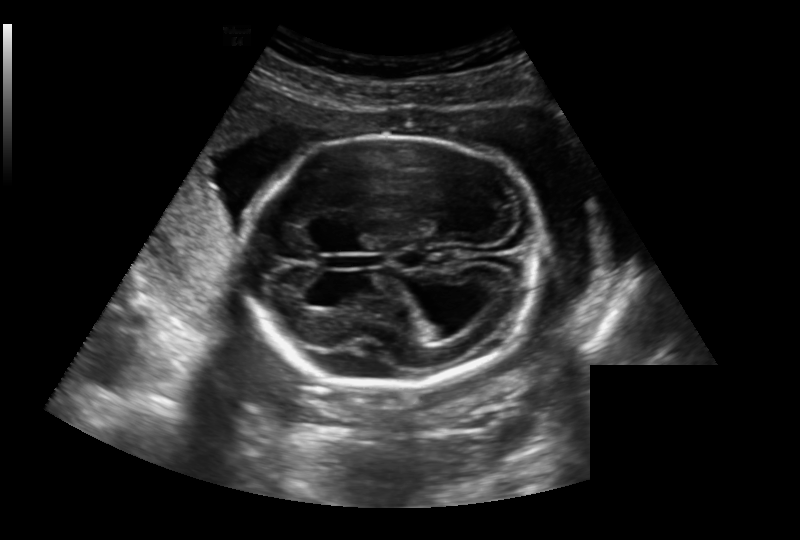
What is the fetal head circumference? Image width is 188.6 mm.

210.9 mm